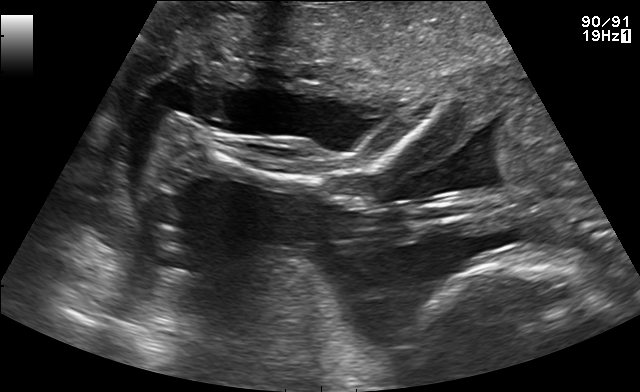
Classify this ultrasound image as one of these — fetal abdomen, fetal brain, fetal femur, fetal thorax, maternal cervix, or other. If it's fetal brain and one of the three standard brain planes (trans-thalamic, trans-cerebellum, trans-ventricular), name which.

Other